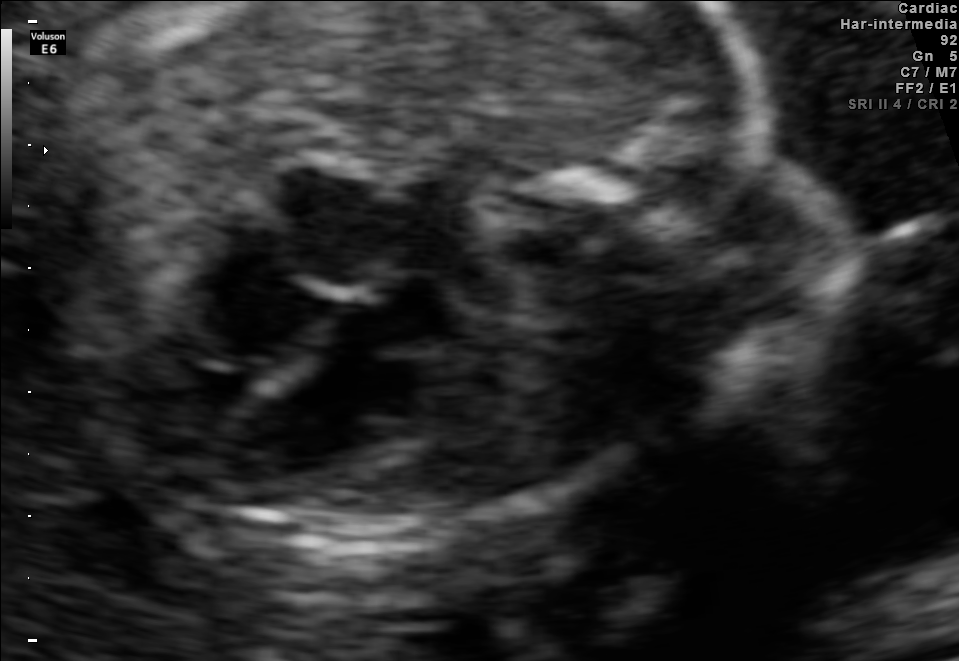
Classify this ultrasound image as one of these — fetal abdomen, fetal brain, fetal femur, fetal thorax, maternal cervix, or other. If it's fetal brain and one of the three standard brain planes (trans-thalamic, trans-cerebellum, trans-ventricular), name which.

Fetal thorax